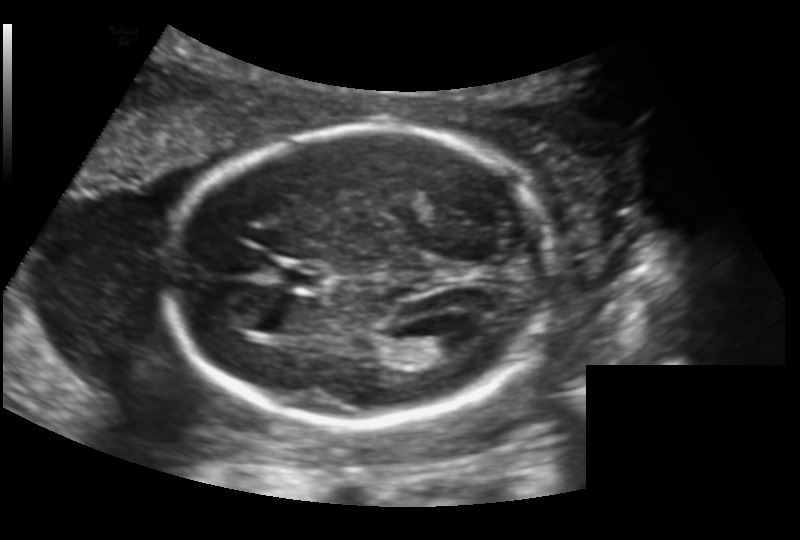
In this fetal head ultrasound, give bounding boxes for the head outline, cavum septum pellucidum (CSP), and lateral ventricle (LV), where visible. Image width: 125.0 mm.

Head: [169,127,548,428]
CSP: [272,258,329,295]
Lateral ventricle: [414,323,472,366]